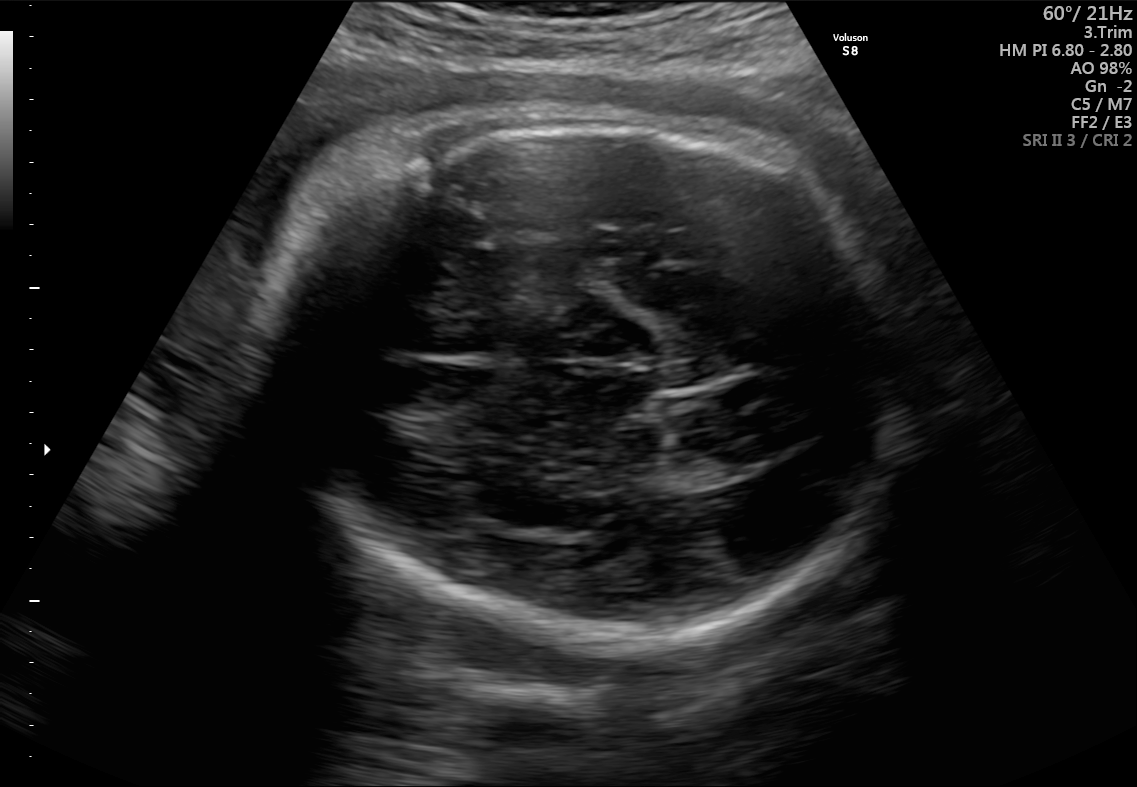
Fetal brain, trans-thalamic plane. Where is the fetal head?

Head bounding box: [280,111,909,650]